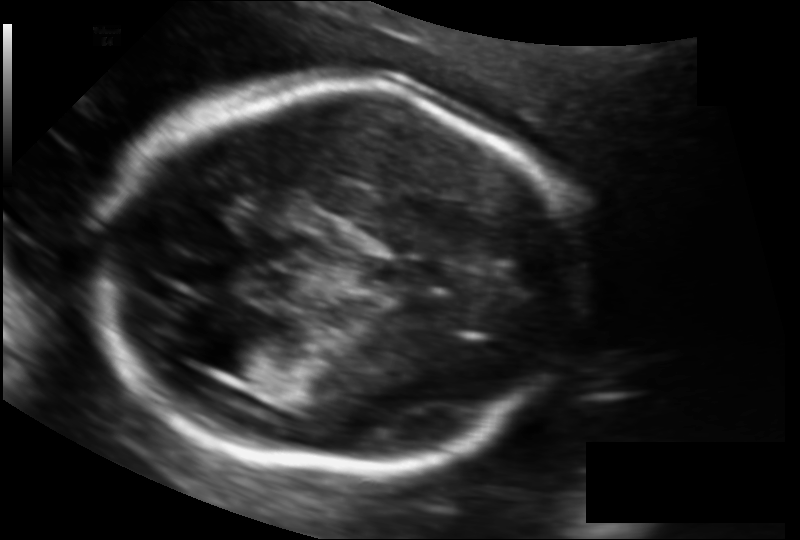
In this fetal head ultrasound, give the bounding box of the fetal head. Image width: 96.6 mm.

[92,80,581,468]